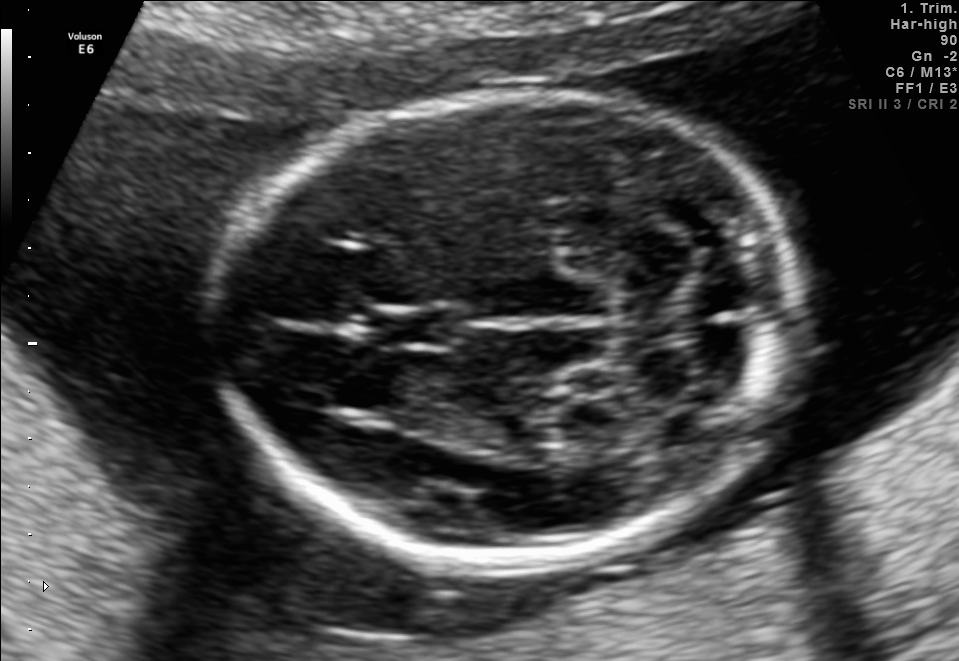
Fetal brain, trans-cerebellum plane. Where is the fetal head?

Head bounding box: [226,91,795,564]